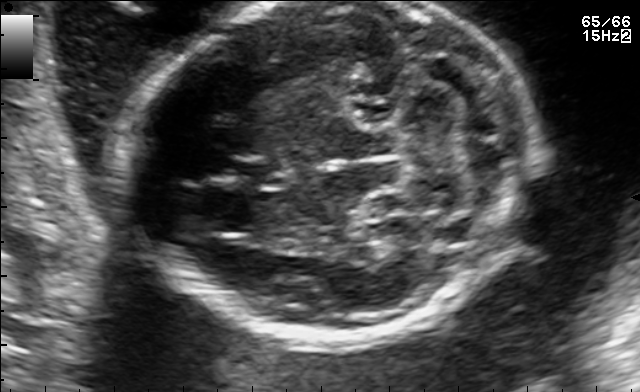
In this fetal brain, trans-cerebellum plane, give the bounding box of the fetal head.

[129,2,542,343]